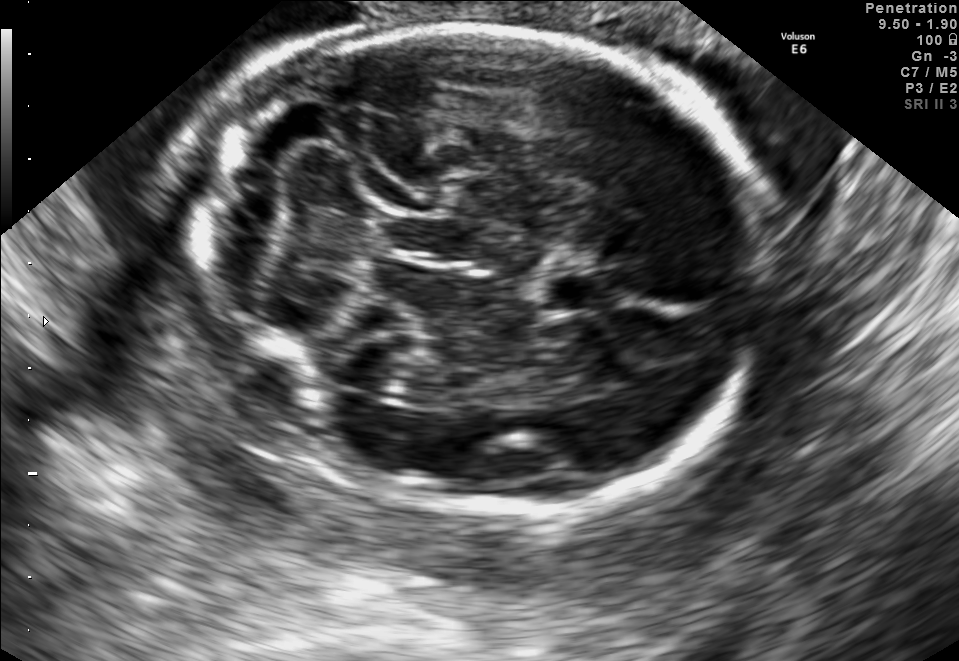
Fetal brain, trans-cerebellum plane. Locate the fetal head.

Head: [189,29,768,514]